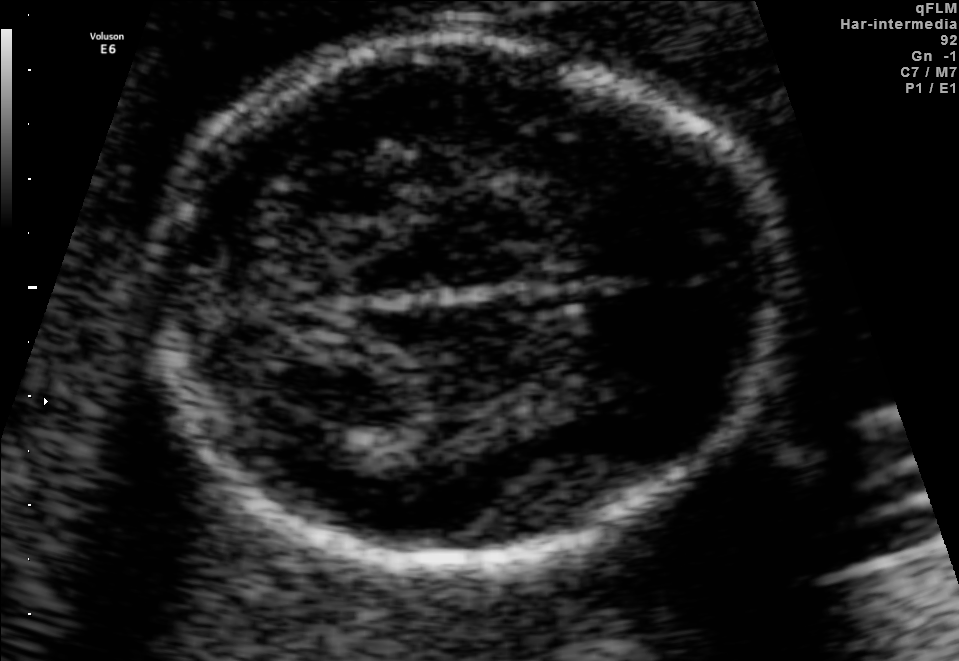
In this fetal brain, trans-thalamic plane, give the bounding box of the fetal head.

[153,39,788,570]